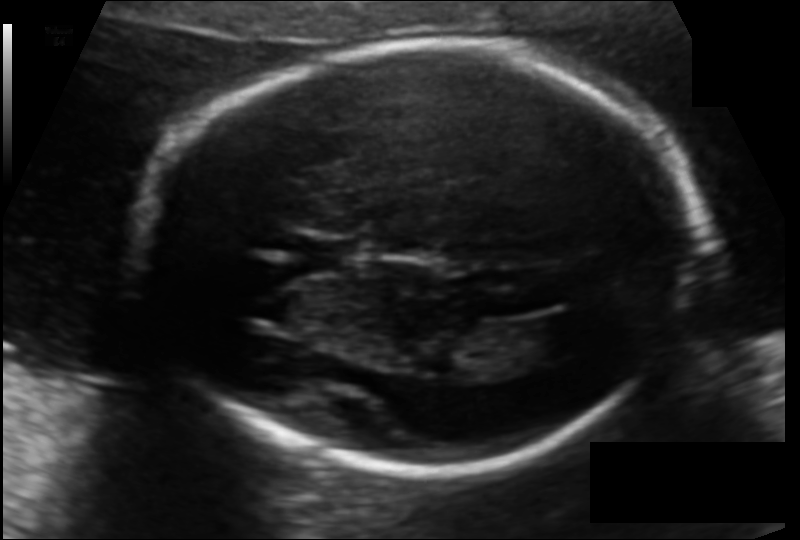
Fetal head ultrasound. Image width: 97.4 mm. Where is the fetal head?

Head bounding box: [142,46,697,470]